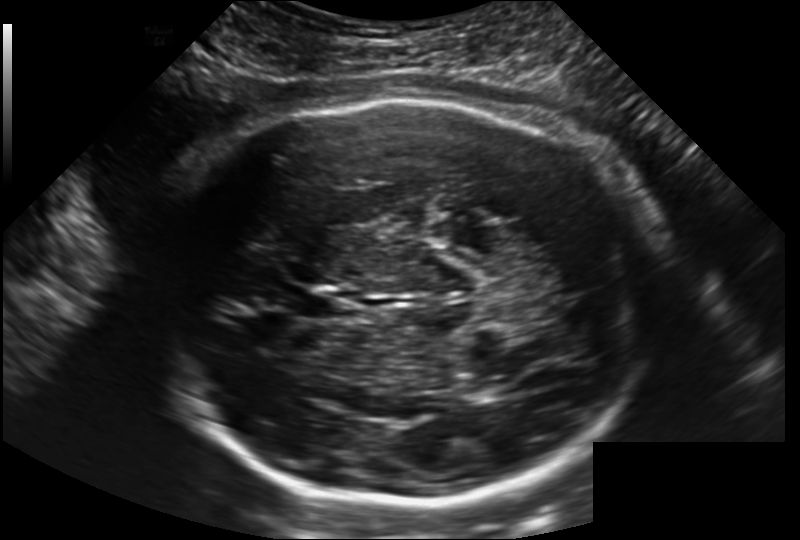
Fetal head ultrasound. Image width: 161.6 mm. Give [x1,y1,x2,y2] bounding boxes for each visible structure among: fetal head, CSP, LV.

Head: [160,97,655,507]
CSP: [286,287,343,321]